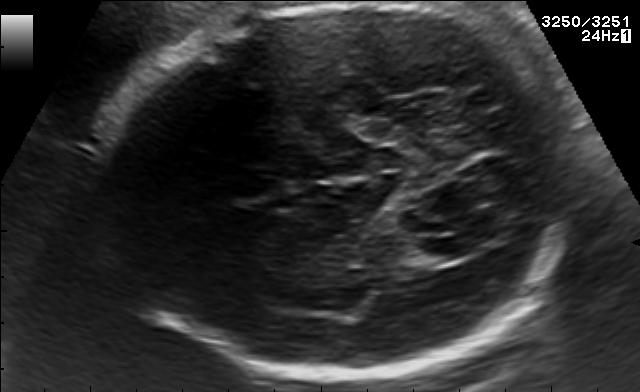
Fetal brain, trans-thalamic plane. Where is the lateral ventricle?

Lateral ventricle bounding box: [405,226,481,274]